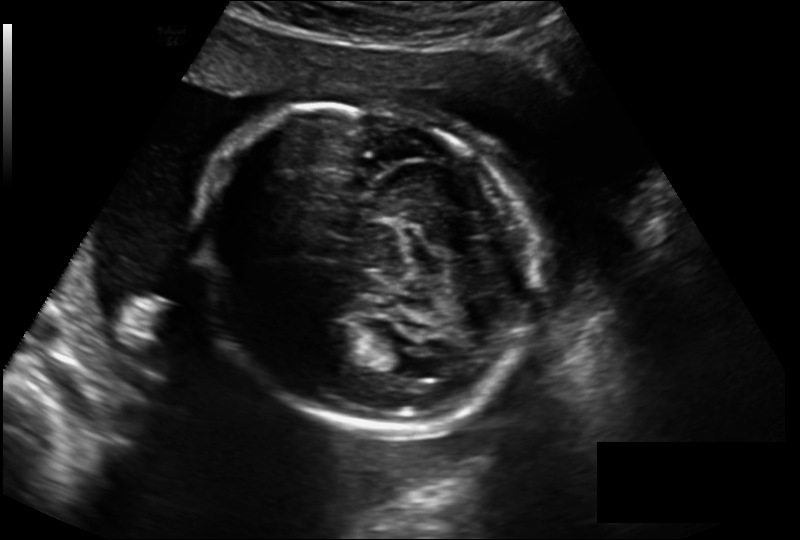
In this fetal head ultrasound, give bounding boxes for the head outline, cavum septum pellucidum (CSP), and lateral ventricle (LV), where visible. Image width: 168.7 mm.

Head: [196,104,537,433]